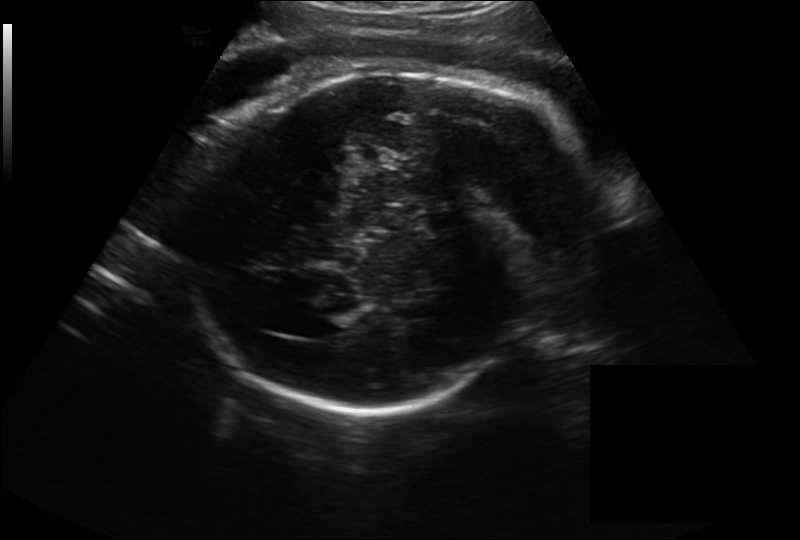
Fetal head ultrasound. Image width: 209.3 mm. Locate the fetal head and, if visible, the cavum septum pellucidum (CSP) and lateral ventricle (LV). Give bounding boxes as [x1,y1,x2,y2].

Head: [189,67,585,411]
Lateral ventricle: [305,312,353,338]